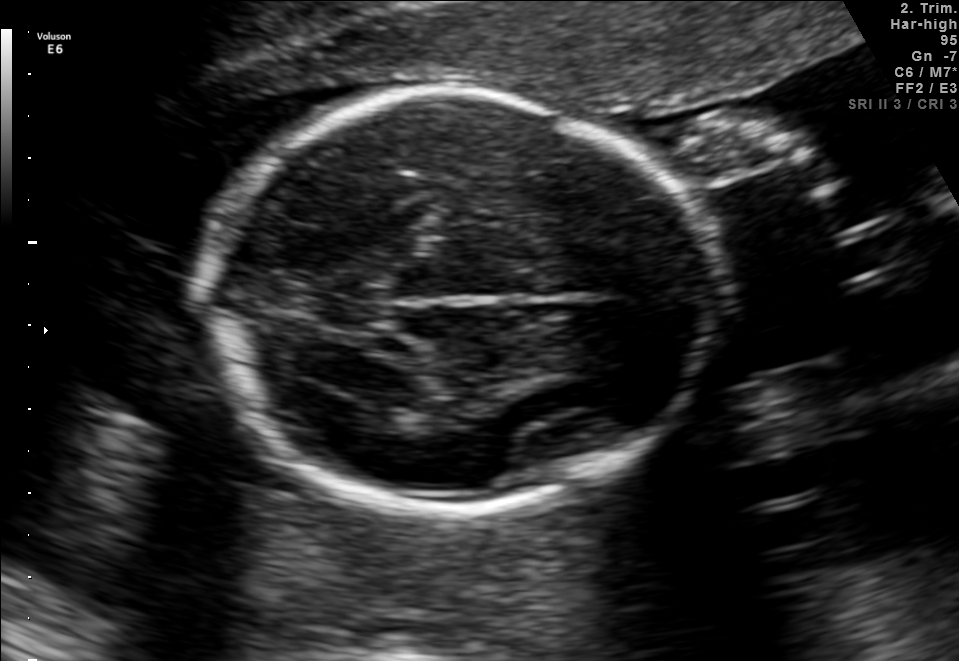
Fetal brain, trans-thalamic plane. Where is the fetal head?

Head bounding box: [202,93,711,508]